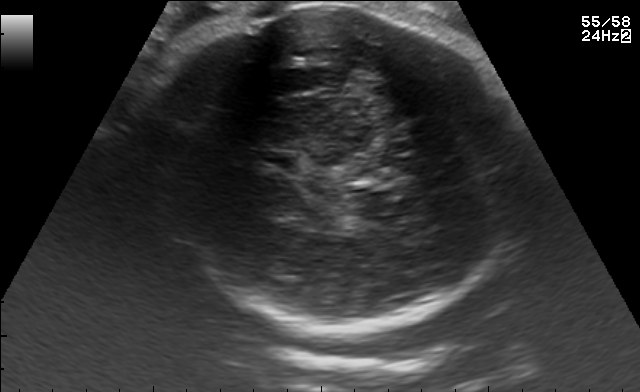
Fetal brain, trans-thalamic plane. Give [x1,y1,x2,y2] bounding boxes for each visible structure among: fetal head, CSP, LV.

Head: [141,3,523,326]